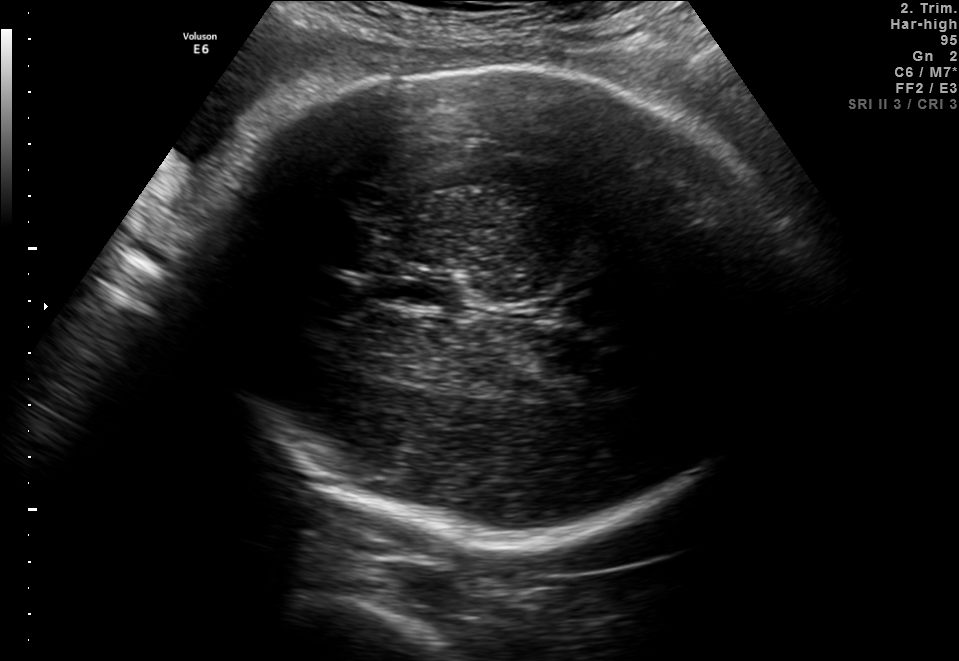
Fetal brain, trans-thalamic plane. Where is the cavum septum pellucidum?

CSP bounding box: [381,266,463,310]